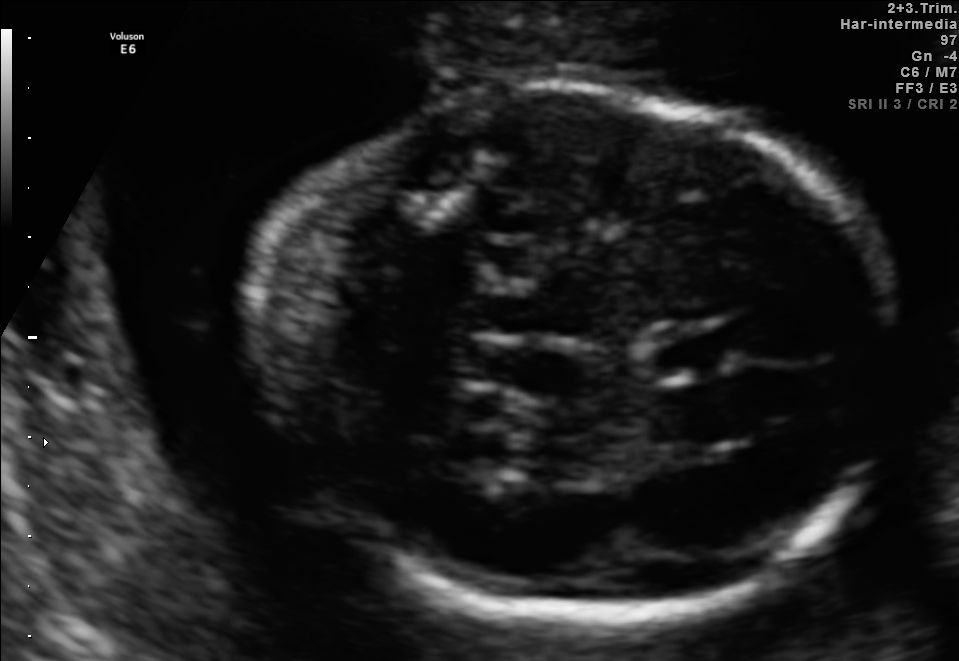
In this fetal brain, trans-thalamic plane, give the bounding box of the cavum septum pellucidum.

[642,316,740,385]